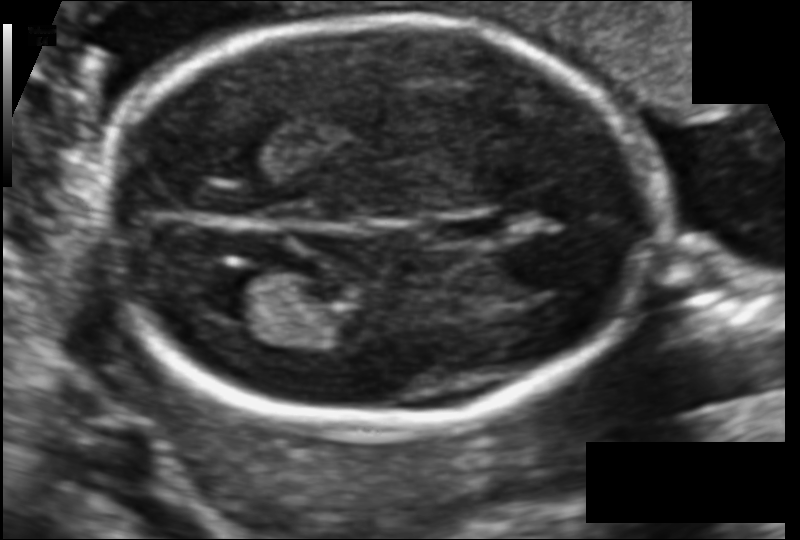
Fetal head ultrasound. Image width: 84.6 mm. Give [x1,y1,x2,y2] bounding boxes for each visible structure among: fetal head, CSP, LV.

Head: [99,17,662,431]
CSP: [426,209,507,247]
Lateral ventricle: [192,258,287,331]